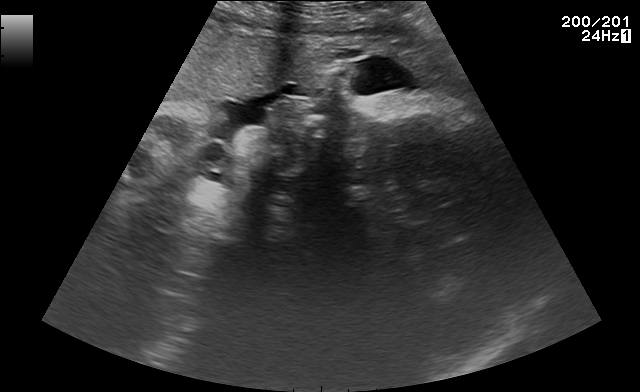
Which standard ultrasound plane is shown: fetal abdomen, fetal brain, fetal femur, fetal thorax, maternal cervix, or other? If it's fetal brain and one of the three standard brain planes (trans-thalamic, trans-cerebellum, trans-ventricular), name which.

Other